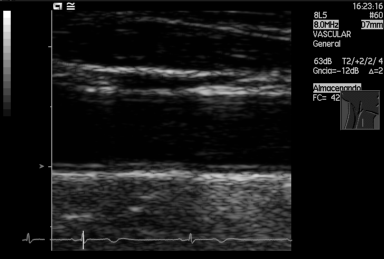
This is a 2D ultrasound frame. Does it show fetal abdomen, fetal brain, fetal femur, fetal thorax, maternal cervix, or other? If it's fetal brain and one of the three standard brain planes (trans-thalamic, trans-cerebellum, trans-ventricular), name which.

Other